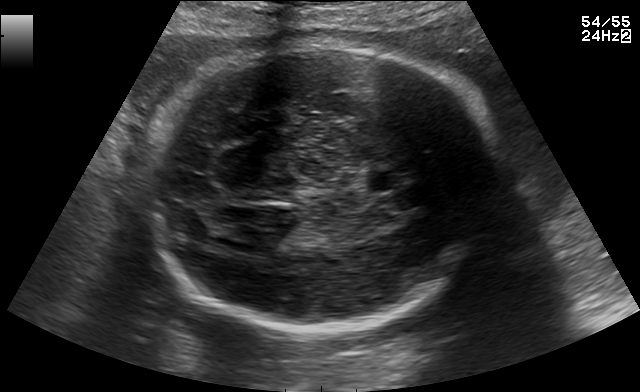
In this fetal brain, trans-thalamic plane, give the bounding box of the cavum septum pellucidum.

[365,166,407,194]